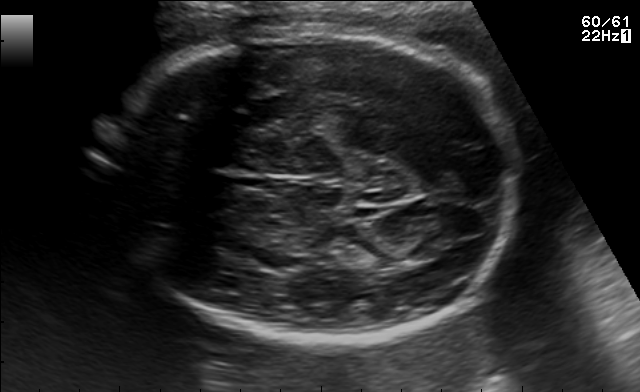
Fetal brain, trans-thalamic plane. Locate the fetal head and, if visible, the cavum septum pellucidum (CSP) and lateral ventricle (LV). Give bounding boxes as [x1,y1,x2,y2].

Head: [100,25,523,349]